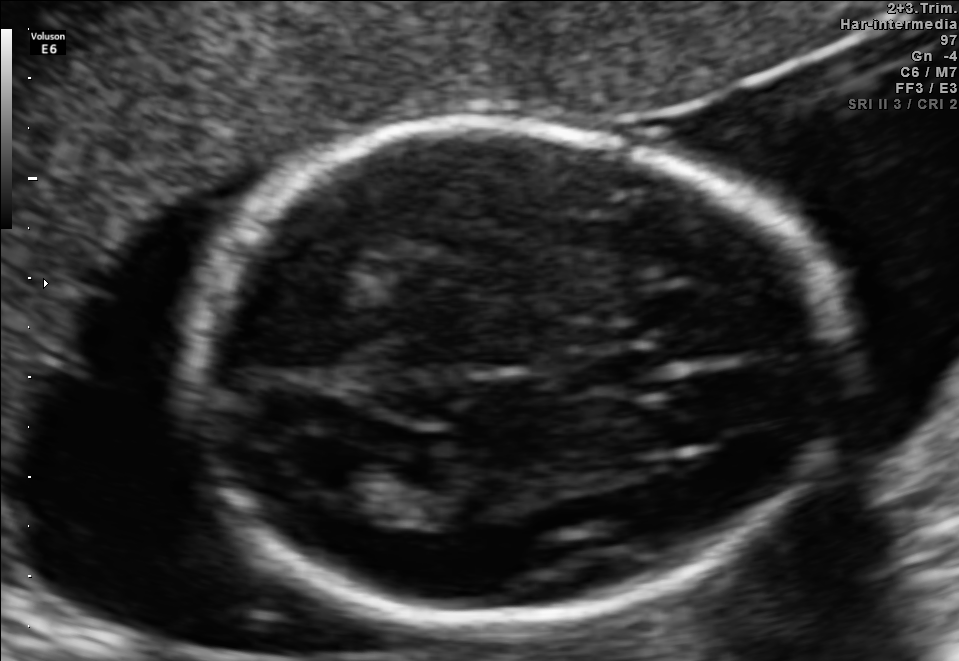
Fetal brain, trans-ventricular plane. Locate the lateral ventricle.

Lateral ventricle: [283,433,381,501]